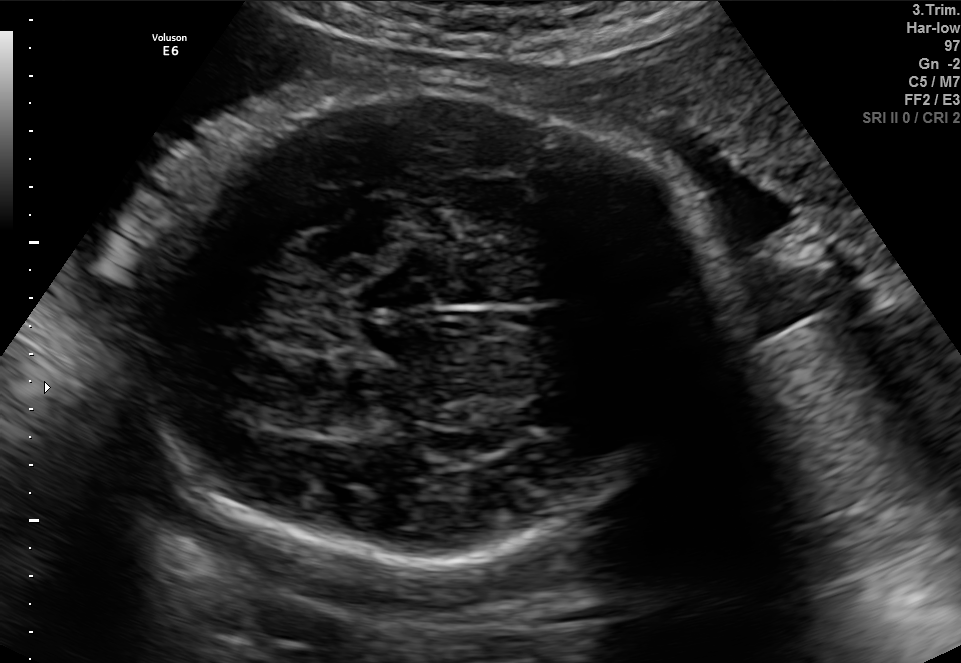
Fetal brain, trans-thalamic plane. Locate the fetal head and, if visible, the cavum septum pellucidum (CSP) and lateral ventricle (LV). Give bounding boxes as [x1,y1,x2,y2].

Head: [118,88,723,565]